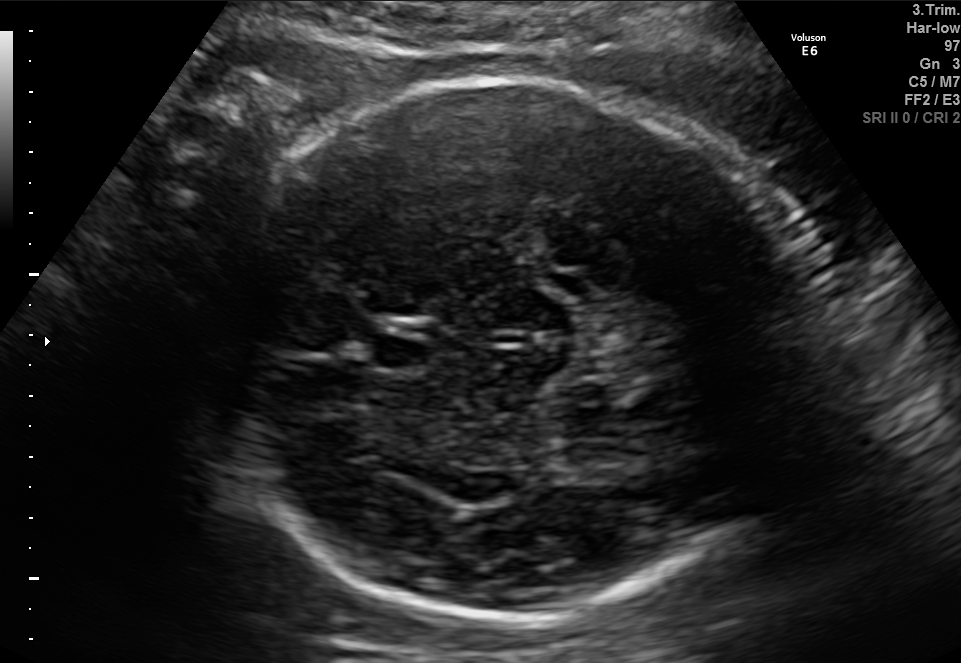
Classify this ultrasound image as one of these — fetal abdomen, fetal brain, fetal femur, fetal thorax, maternal cervix, or other. If it's fetal brain and one of the three standard brain planes (trans-thalamic, trans-cerebellum, trans-ventricular), name which.

Fetal brain (trans-thalamic plane)